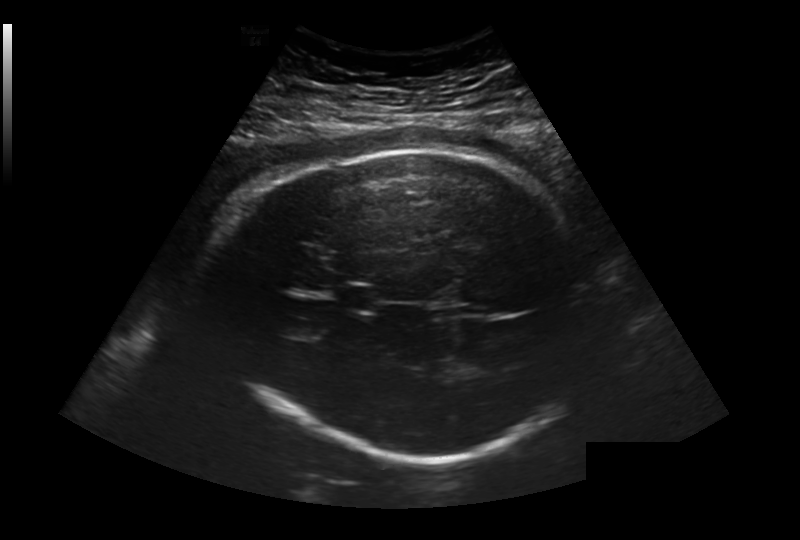
In this fetal head ultrasound, give bounding boxes for the head outline, cavum septum pellucidum (CSP), and lateral ventricle (LV), where visible. Image width: 224.9 mm.

Head: [216,149,602,458]
CSP: [335,282,383,316]